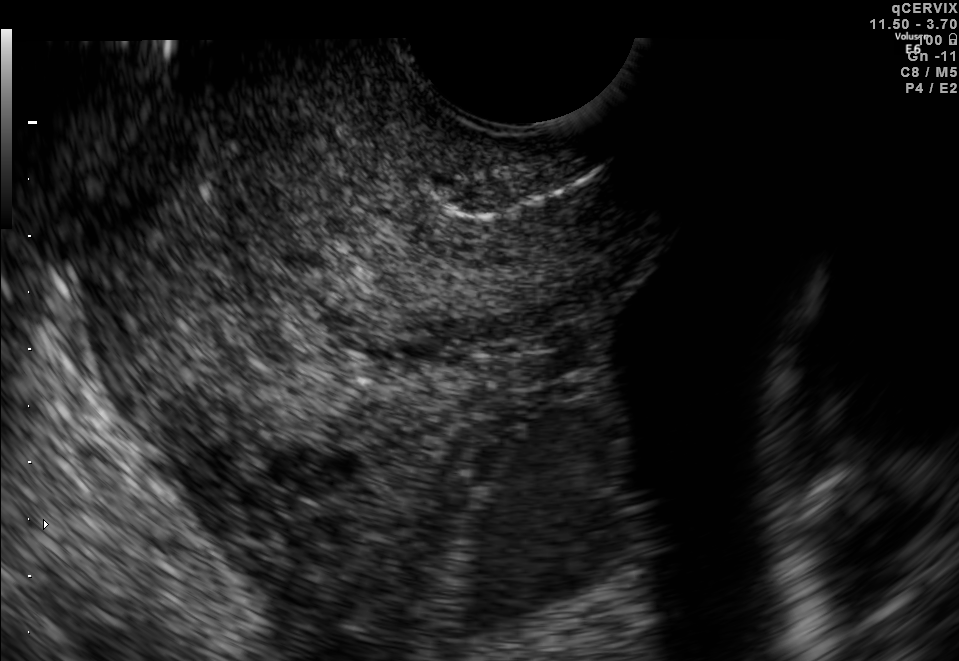
Identify the standard plane in this ultrasound image: fetal abdomen, fetal brain, fetal femur, fetal thorax, maternal cervix, or other. If it's fetal brain and one of the three standard brain planes (trans-thalamic, trans-cerebellum, trans-ventricular), name which.

Maternal cervix